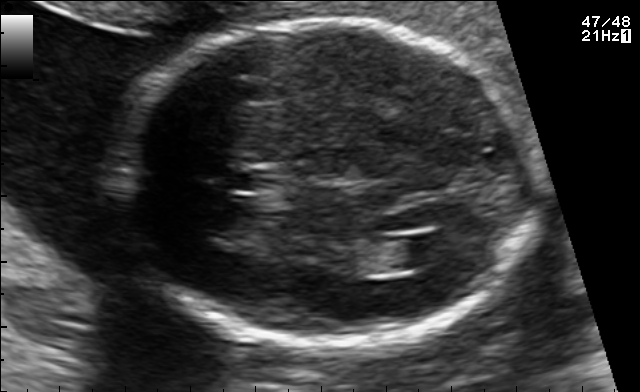
Fetal brain, trans-ventricular plane. Where is the fetal head?

Head bounding box: [109,15,545,353]